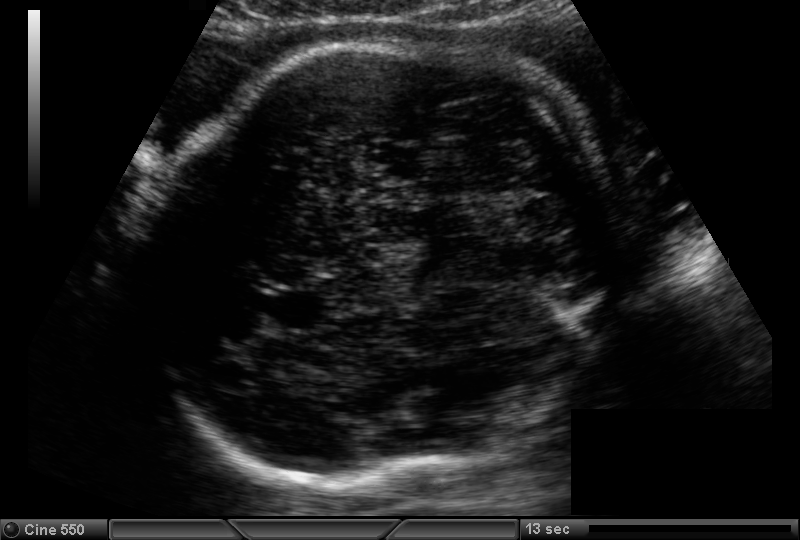
In this fetal head ultrasound, give bounding boxes for the head outline, cavum septum pellucidum (CSP), and lateral ventricle (LV), where visible. Image width: 144.1 mm.

Head: [142,43,608,484]